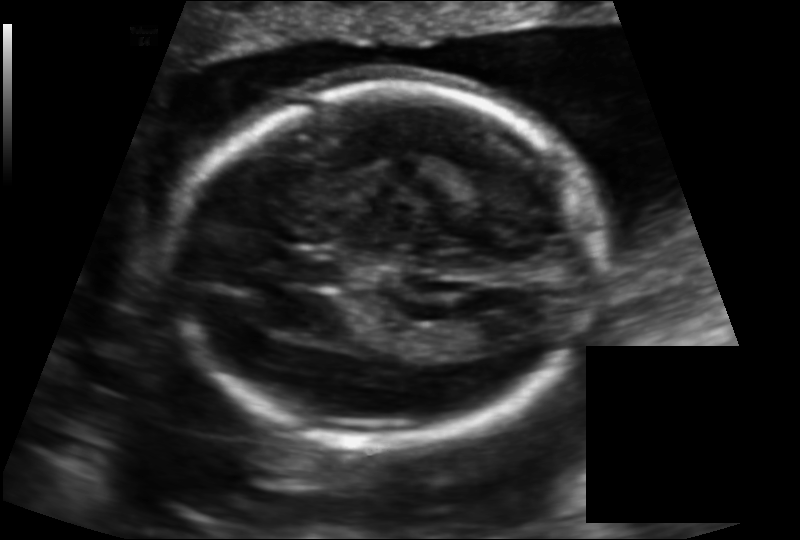
In this fetal head ultrasound, give bounding boxes for the head outline, cavum septum pellucidum (CSP), and lateral ventricle (LV), where visible. Image width: 106.6 mm.

Head: [173,86,596,440]
CSP: [286,253,339,284]
Lateral ventricle: [453,313,518,357]